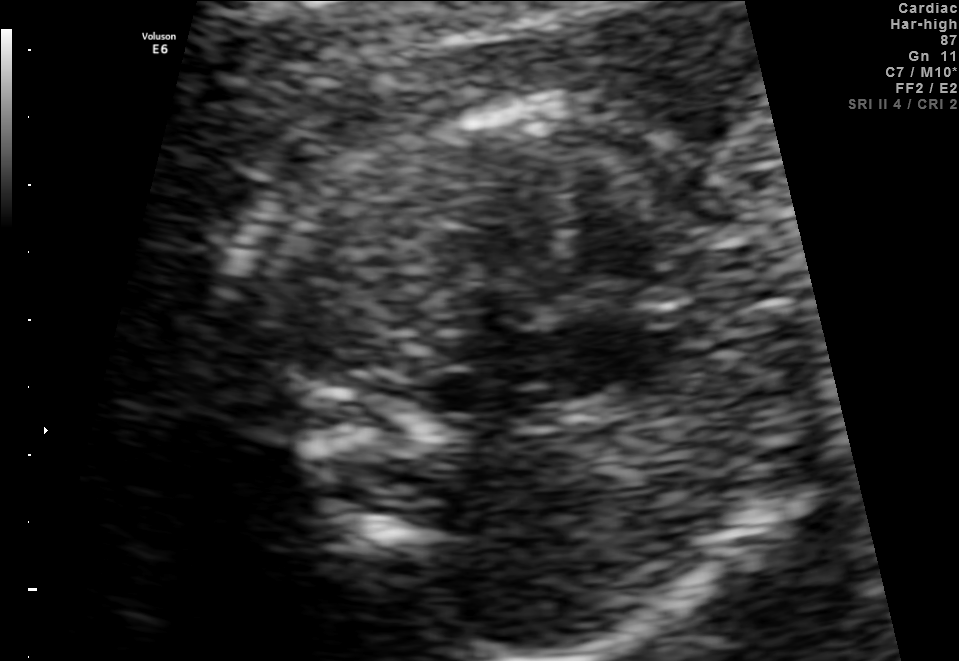
This is a 2D ultrasound frame. Does it show fetal abdomen, fetal brain, fetal femur, fetal thorax, maternal cervix, or other? If it's fetal brain and one of the three standard brain planes (trans-thalamic, trans-cerebellum, trans-ventricular), name which.

Fetal thorax